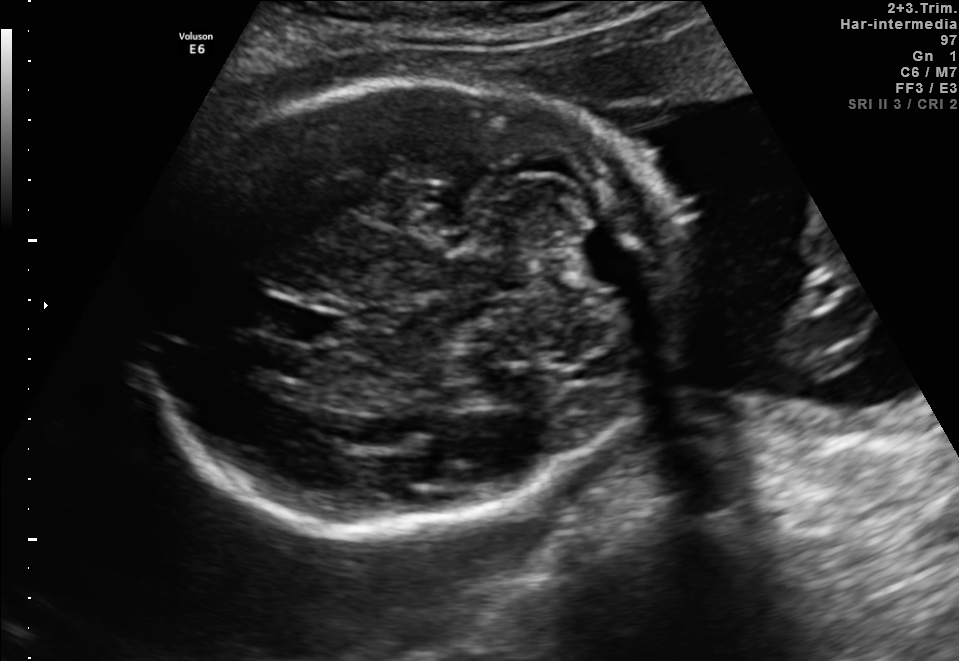
In this fetal brain, trans-cerebellum plane, give the bounding box of the cavum septum pellucidum.

[250,291,333,351]